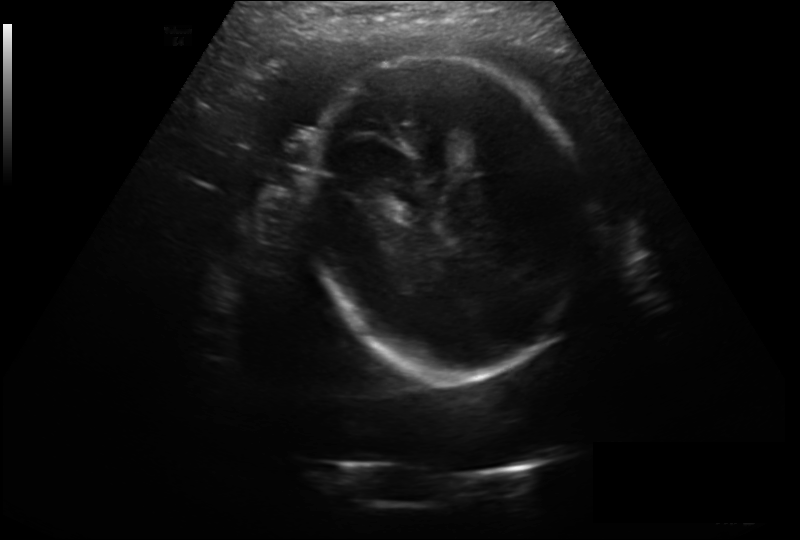
In this fetal head ultrasound, give bounding boxes for the head outline, cavum septum pellucidum (CSP), and lateral ventricle (LV), where visible. Image width: 197.0 mm.

Head: [308,58,589,379]